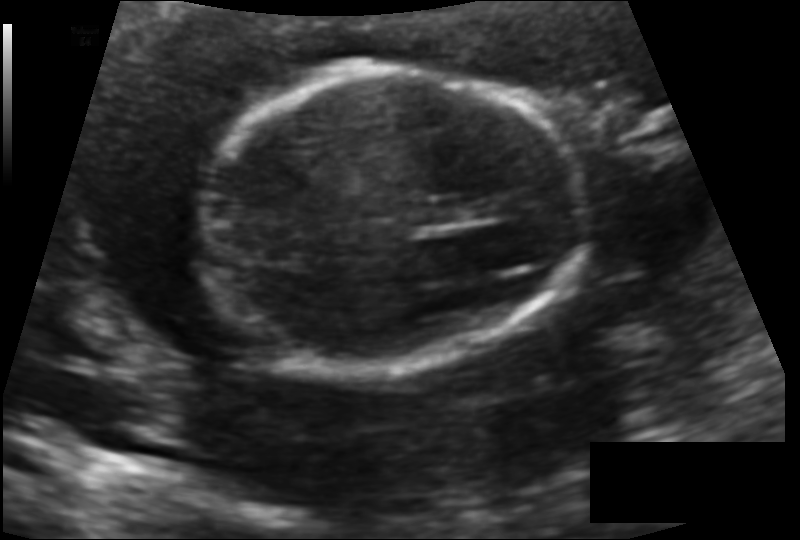
Fetal head ultrasound. Image width: 90.0 mm. Where is the fetal head?

Head bounding box: [207,71,580,364]